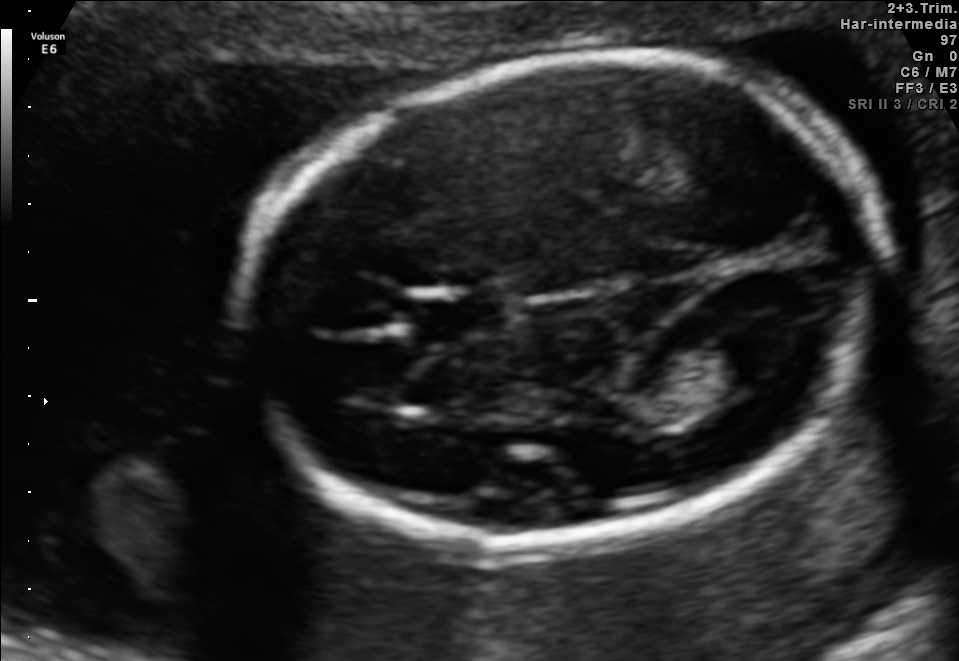
Fetal brain, trans-ventricular plane. Locate the fetal head and, if visible, the cavum septum pellucidum (CSP) and lateral ventricle (LV). Give bounding boxes as [x1,y1,x2,y2].

Head: [235,49,896,564]
CSP: [407,287,521,345]
Lateral ventricle: [702,306,809,395]